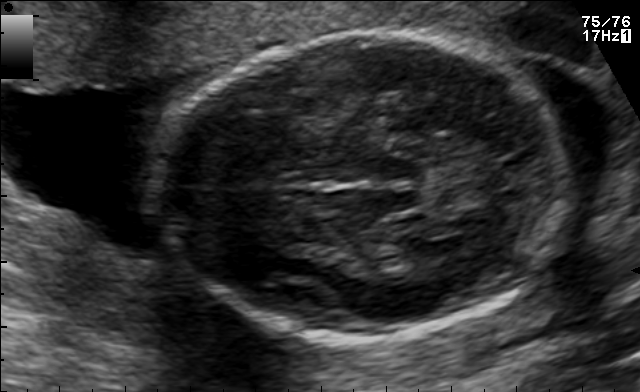
Fetal brain, trans-thalamic plane. Give [x1,y1,x2,y2] bounding boxes for each visible structure among: fetal head, CSP, LV.

Head: [155,31,567,339]